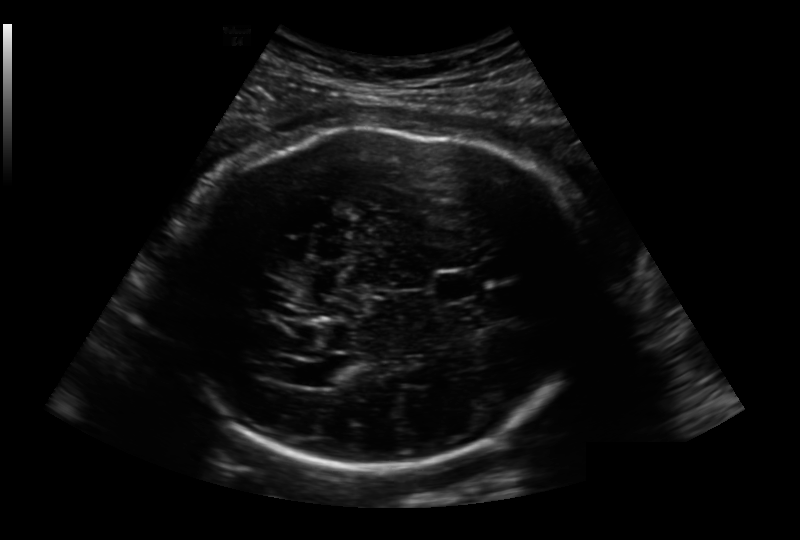
Measure the fetal head circumference shown in this ultrasound image. Image width: 188.6 mm.

Head circumference: 292.1 mm.